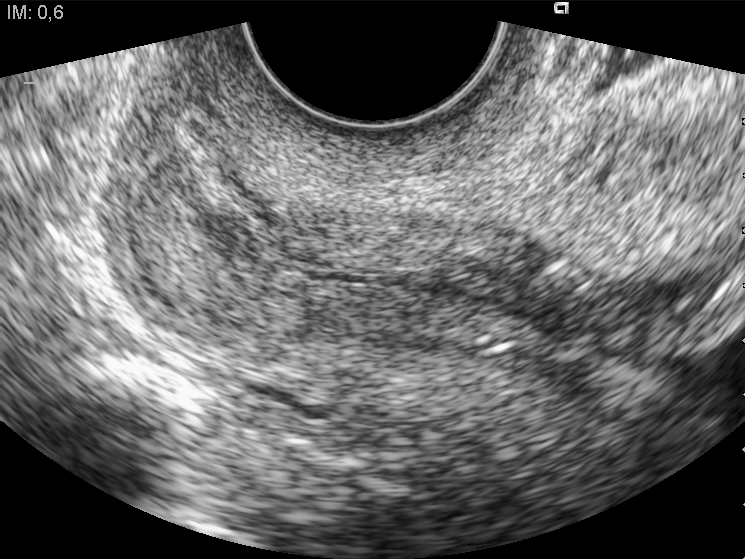
Which standard ultrasound plane is shown: fetal abdomen, fetal brain, fetal femur, fetal thorax, maternal cervix, or other? If it's fetal brain and one of the three standard brain planes (trans-thalamic, trans-cerebellum, trans-ventricular), name which.

Maternal cervix